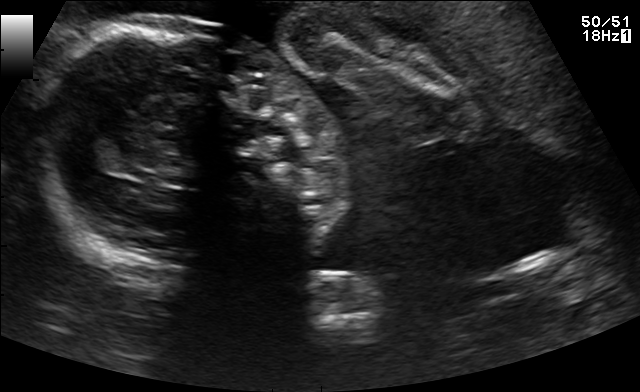
Identify the standard plane in this ultrasound image: fetal abdomen, fetal brain, fetal femur, fetal thorax, maternal cervix, or other. If it's fetal brain and one of the three standard brain planes (trans-thalamic, trans-cerebellum, trans-ventricular), name which.

Other